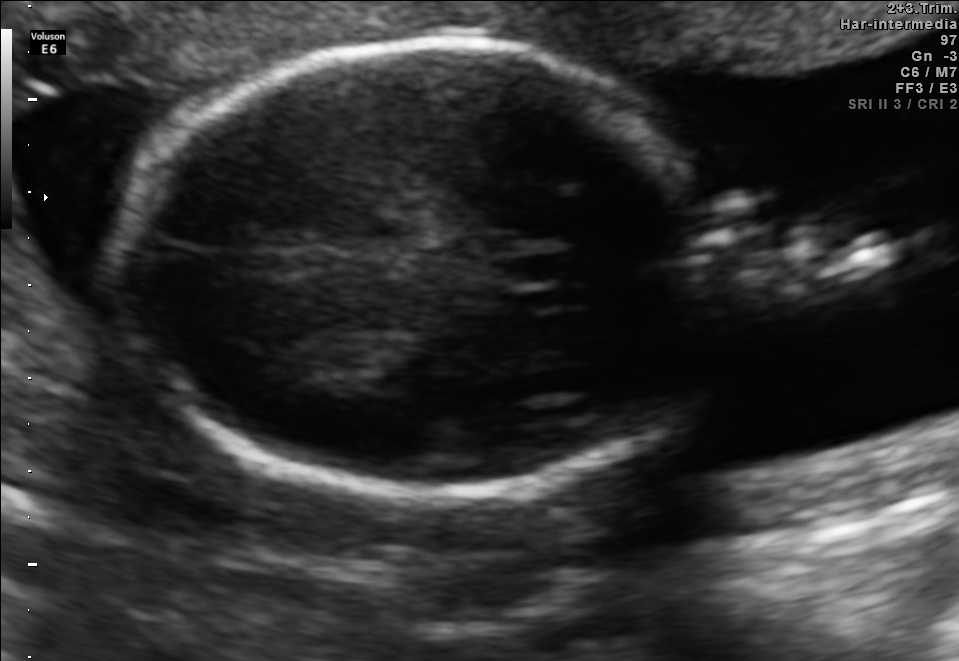
Which standard ultrasound plane is shown: fetal abdomen, fetal brain, fetal femur, fetal thorax, maternal cervix, or other? If it's fetal brain and one of the three standard brain planes (trans-thalamic, trans-cerebellum, trans-ventricular), name which.

Fetal brain (trans-thalamic plane)